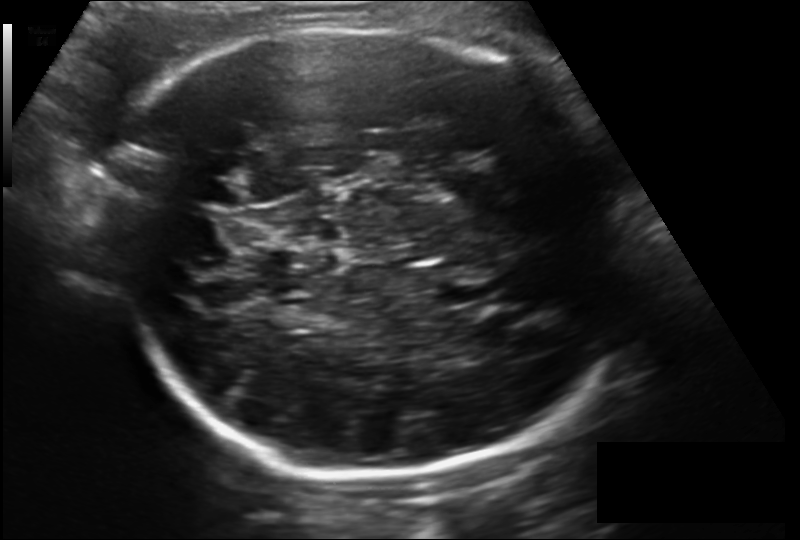
In this fetal head ultrasound, give the bounding box of the fetal head. Image width: 152.2 mm.

[97,28,630,476]